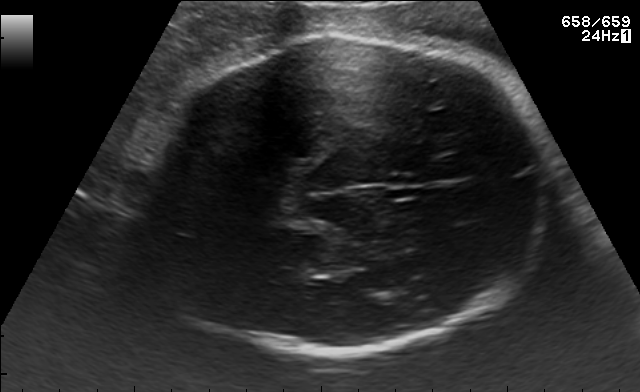
Identify the standard plane in this ultrasound image: fetal abdomen, fetal brain, fetal femur, fetal thorax, maternal cervix, or other. If it's fetal brain and one of the three standard brain planes (trans-thalamic, trans-cerebellum, trans-ventricular), name which.

Fetal brain (trans-thalamic plane)